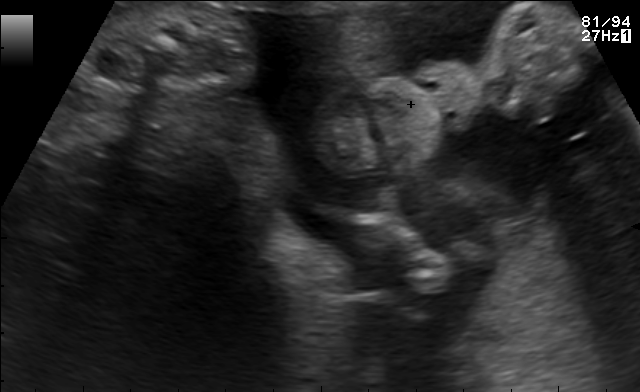
Which standard ultrasound plane is shown: fetal abdomen, fetal brain, fetal femur, fetal thorax, maternal cervix, or other? If it's fetal brain and one of the three standard brain planes (trans-thalamic, trans-cerebellum, trans-ventricular), name which.

Other